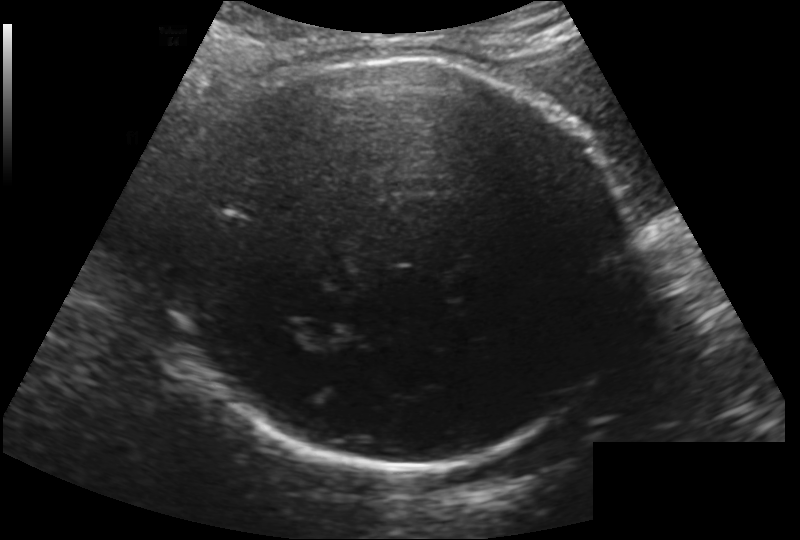
Estimate the fetal head circumference from this 2D ultrasound. Image width: 160.1 mm.

Head circumference: 284.1 mm.